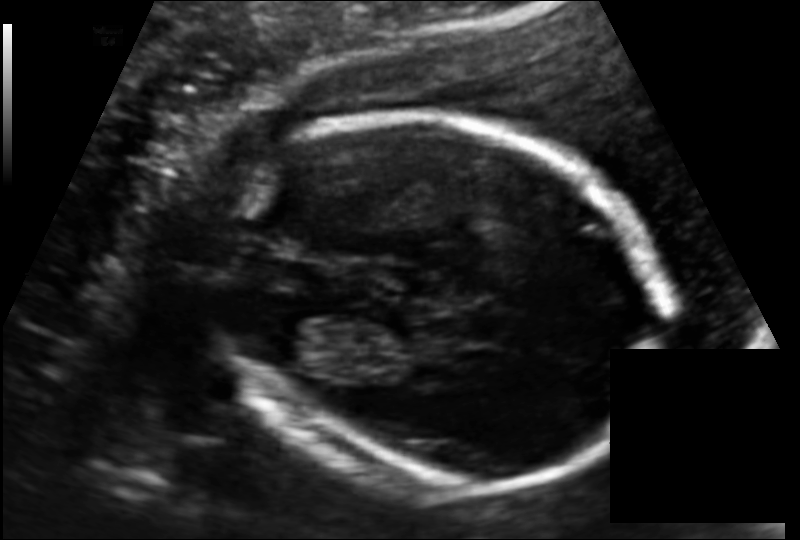
Estimate the fetal head circumference from this 2D ultrasound.

Head circumference: 172.3 mm (image width 103.9 mm).